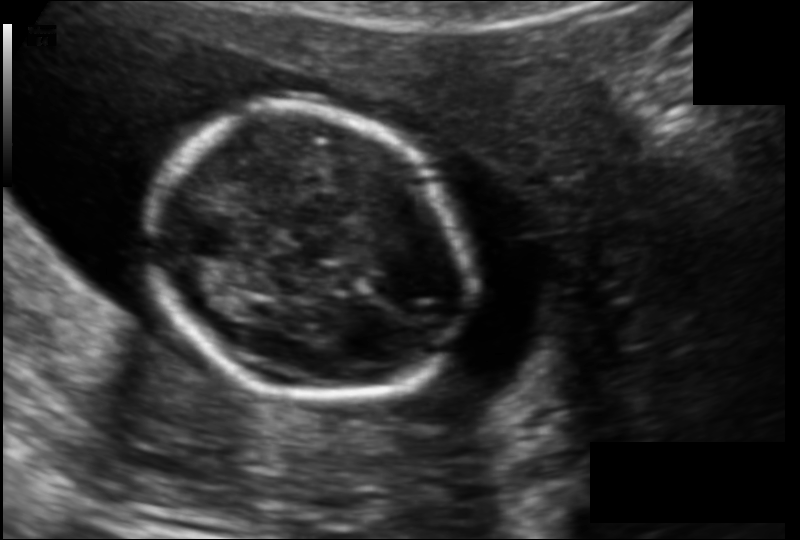
What is the fetal head circumference? Image width is 98.4 mm.

122.9 mm